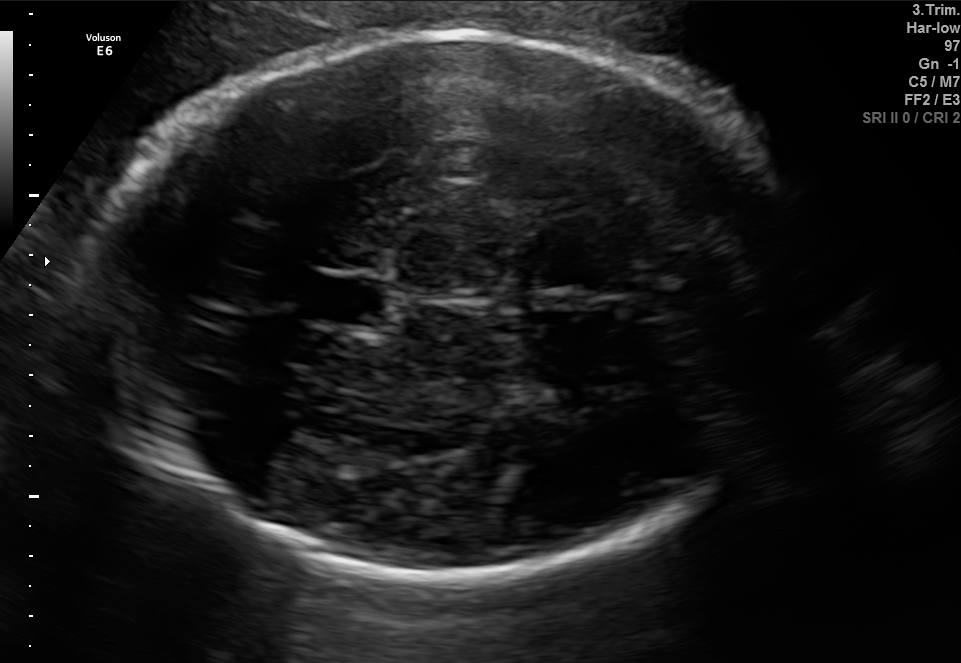
In this fetal brain, trans-thalamic plane, give the bounding box of the cavum septum pellucidum.

[307,275,383,326]